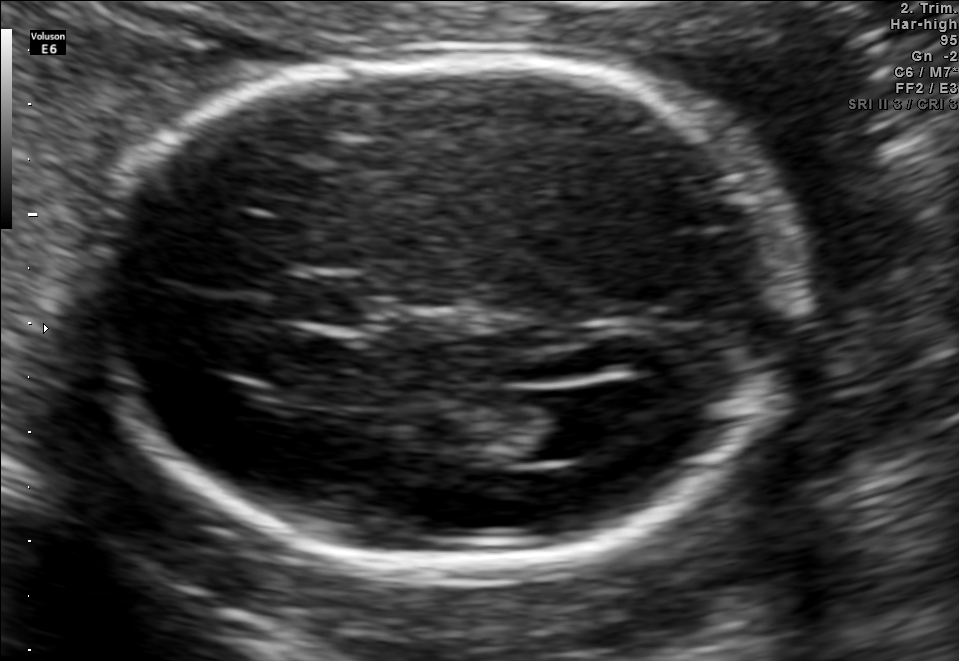
Fetal brain, trans-ventricular plane. Locate the cavum septum pellucidum.

CSP: [288,275,364,325]